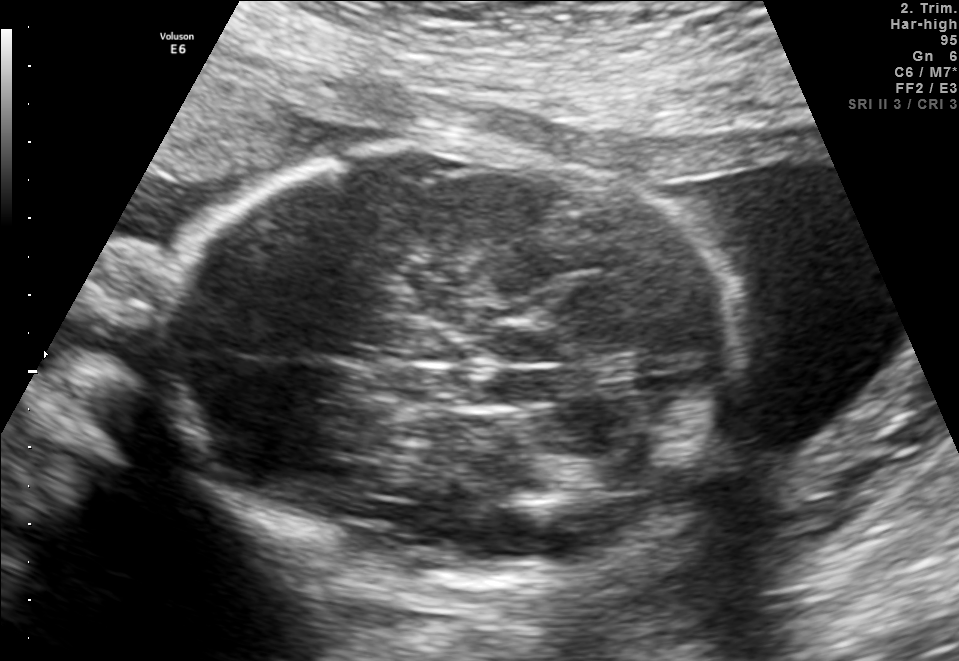
Fetal brain, trans-thalamic plane. Locate the fetal head and, if visible, the cavum septum pellucidum (CSP) and lateral ventricle (LV). Give bounding boxes as [x1,y1,x2,y2].

Head: [158,135,741,600]